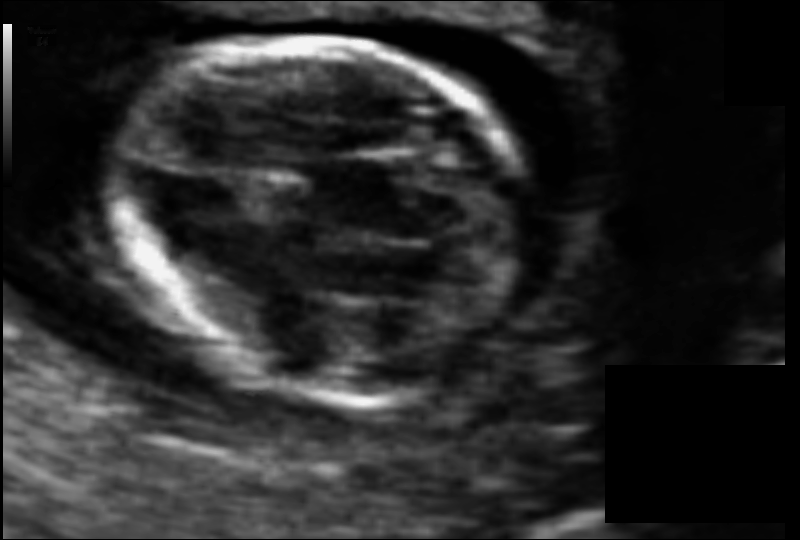
In this fetal head ultrasound, give the bounding box of the fetal head. Image width: 51.5 mm.

[112,39,540,399]